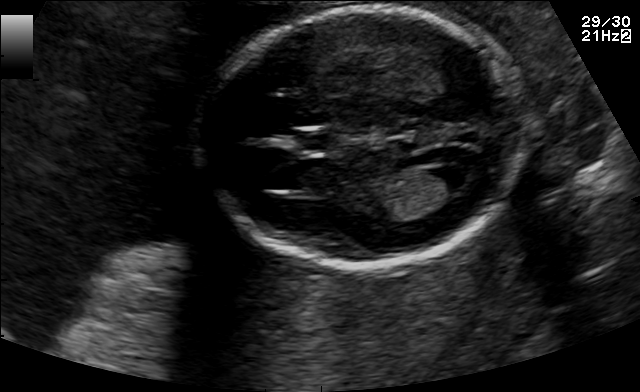
Fetal brain, trans-ventricular plane. Locate the fetal head and, if visible, the cavum septum pellucidum (CSP) and lateral ventricle (LV). Give bounding boxes as [x1,y1,x2,y2].

Head: [195,4,539,275]
CSP: [296,131,329,149]
Lateral ventricle: [430,158,484,197]